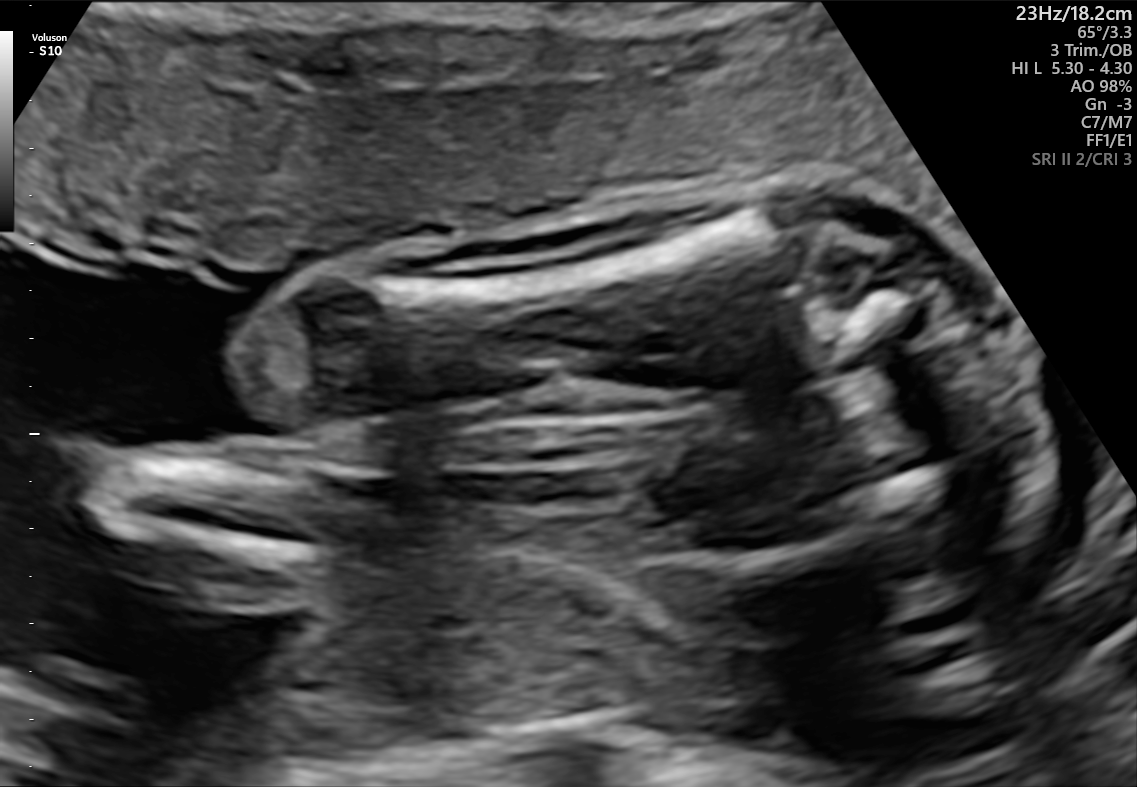
Classify this ultrasound image as one of these — fetal abdomen, fetal brain, fetal femur, fetal thorax, maternal cervix, or other. If it's fetal brain and one of the three standard brain planes (trans-thalamic, trans-cerebellum, trans-ventricular), name which.

Fetal femur